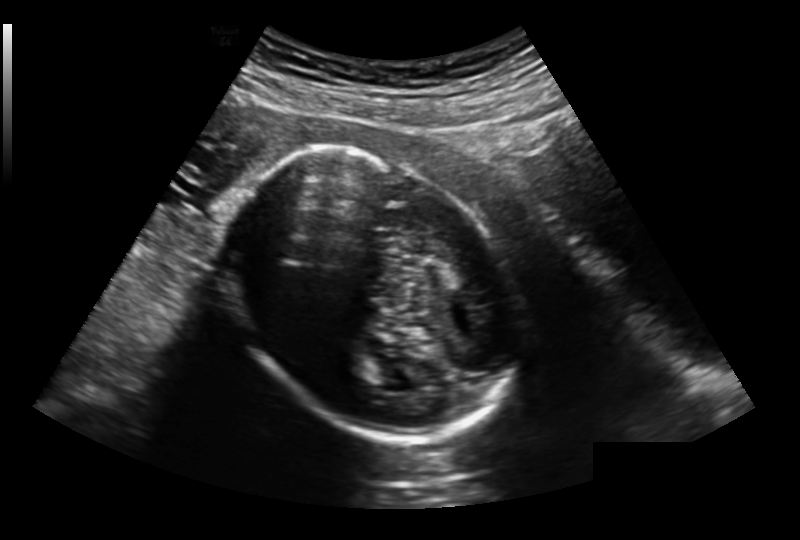
Fetal head ultrasound. Image width: 170.5 mm. Locate the fetal head and, if visible, the cavum septum pellucidum (CSP) and lateral ventricle (LV). Give bounding boxes as [x1,y1,x2,y2].

Head: [234,145,516,444]